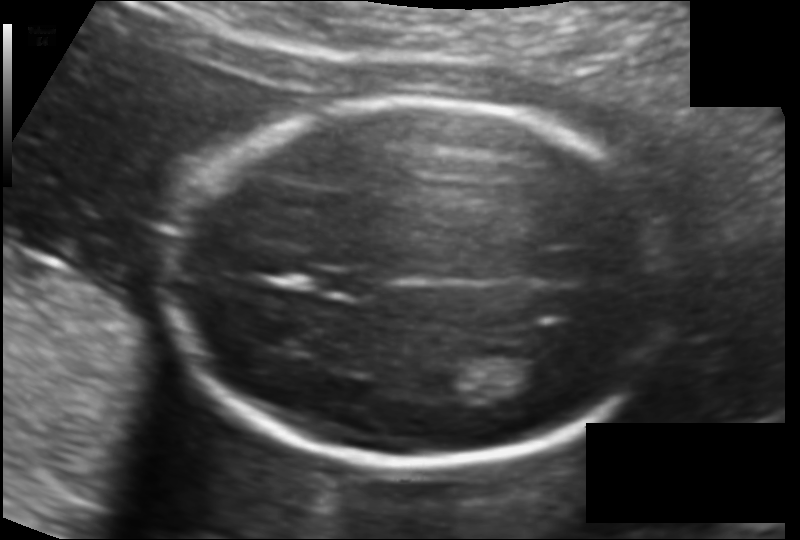
Fetal head ultrasound. Image width: 97.1 mm. Locate the lateral ventricle.

Lateral ventricle: [497,346,562,399]